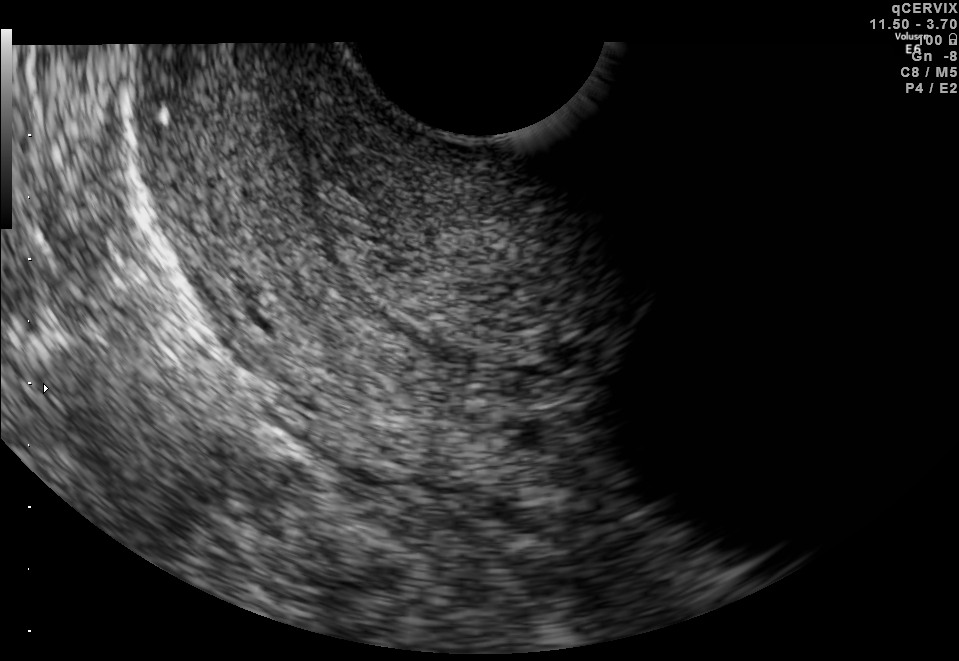
Which standard ultrasound plane is shown: fetal abdomen, fetal brain, fetal femur, fetal thorax, maternal cervix, or other? If it's fetal brain and one of the three standard brain planes (trans-thalamic, trans-cerebellum, trans-ventricular), name which.

Maternal cervix